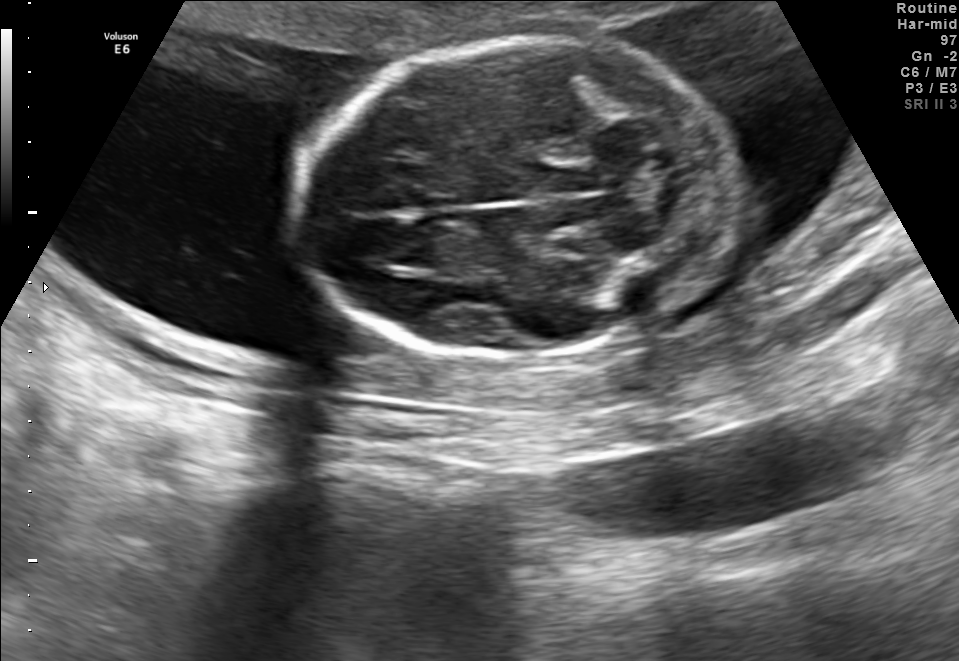
In this fetal brain, trans-thalamic plane, give the bounding box of the fetal head.

[291,36,738,363]